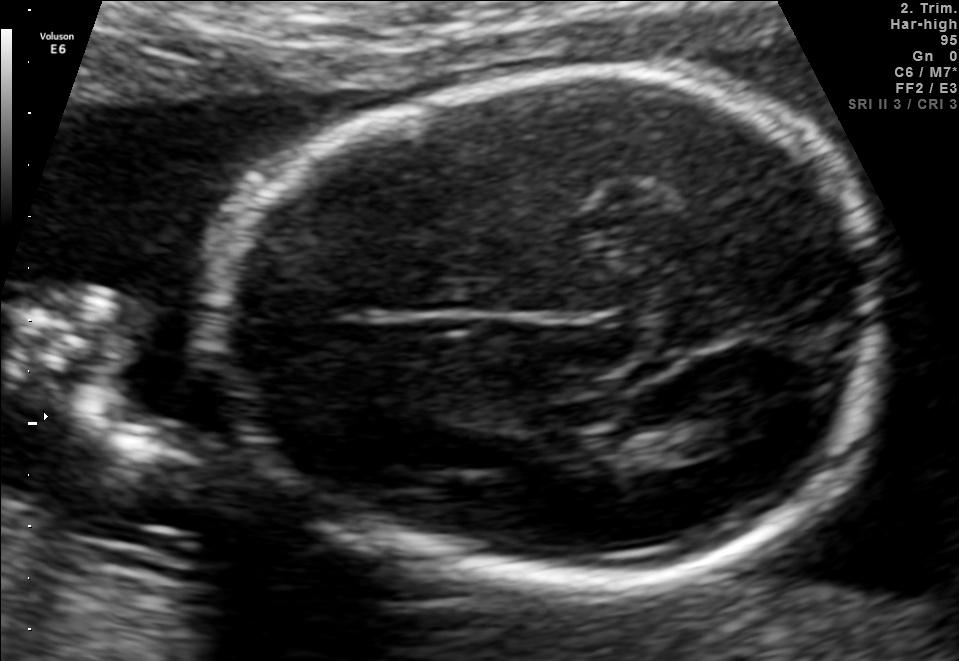
Fetal brain, trans-thalamic plane. Where is the lateral ventricle?

Lateral ventricle bounding box: [660,394,766,466]